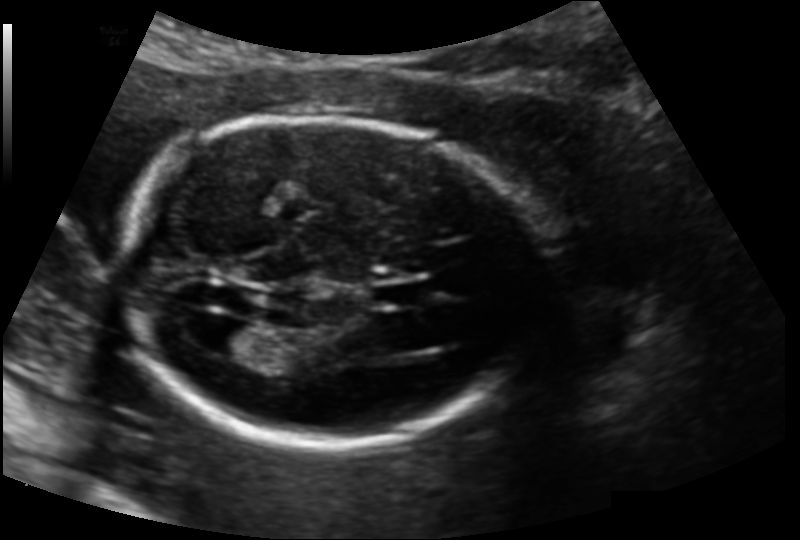
In this fetal head ultrasound, give the bounding box of the fetal head. Image width: 111.6 mm.

[117,118,536,448]